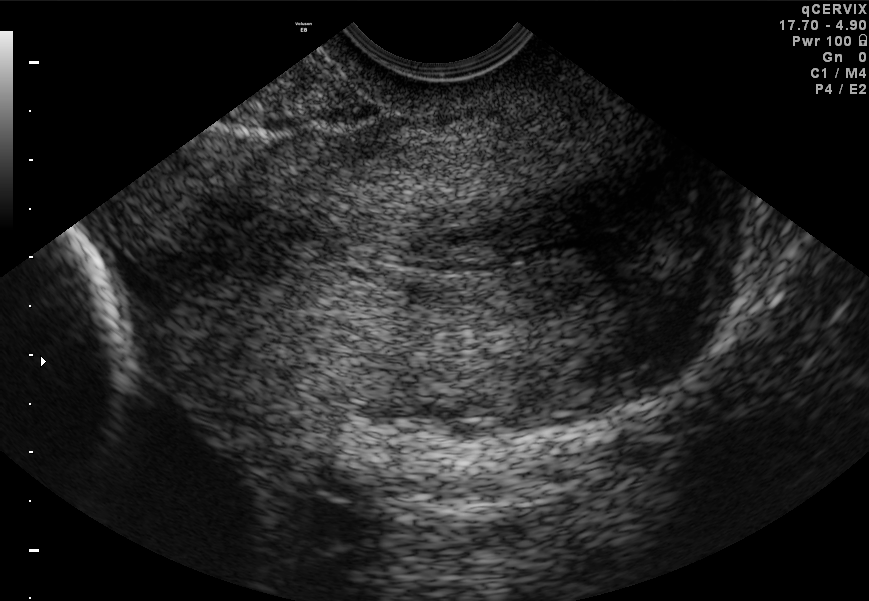
Classify this ultrasound image as one of these — fetal abdomen, fetal brain, fetal femur, fetal thorax, maternal cervix, or other. If it's fetal brain and one of the three standard brain planes (trans-thalamic, trans-cerebellum, trans-ventricular), name which.

Maternal cervix